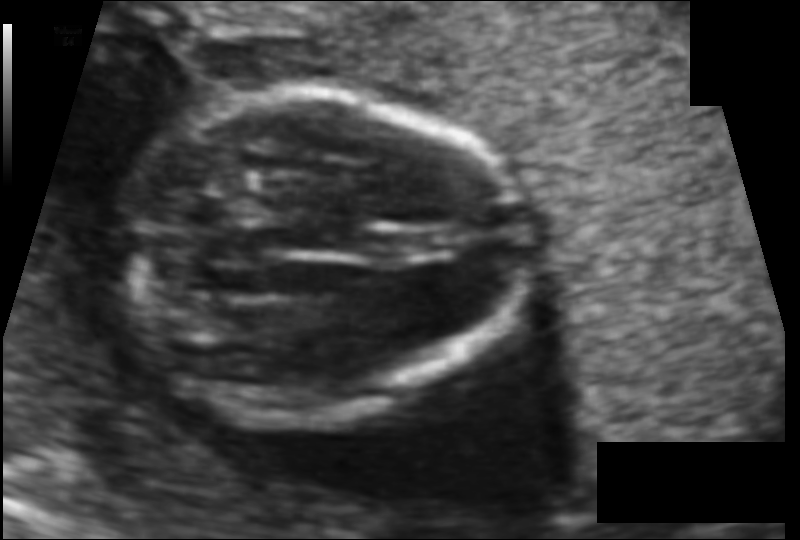
Estimate the fetal head circumference from this 2D ultrasound.

Head circumference: 104.3 mm (image width 71.6 mm).